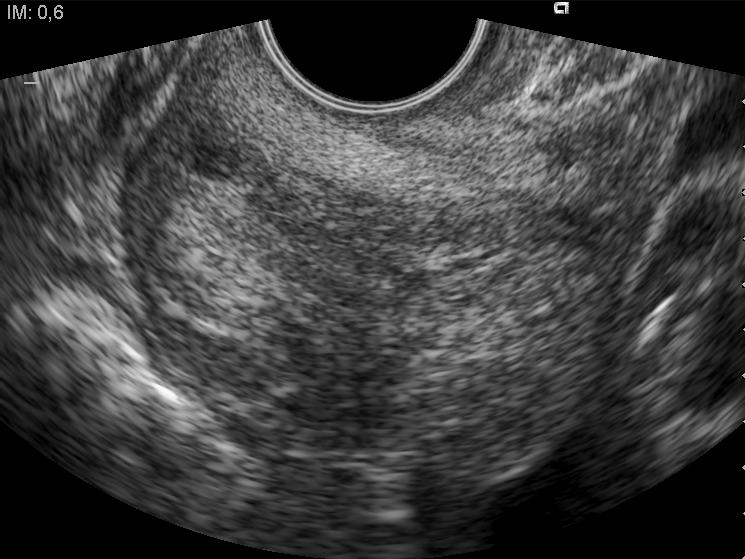
This is a 2D ultrasound frame. Does it show fetal abdomen, fetal brain, fetal femur, fetal thorax, maternal cervix, or other? If it's fetal brain and one of the three standard brain planes (trans-thalamic, trans-cerebellum, trans-ventricular), name which.

Maternal cervix